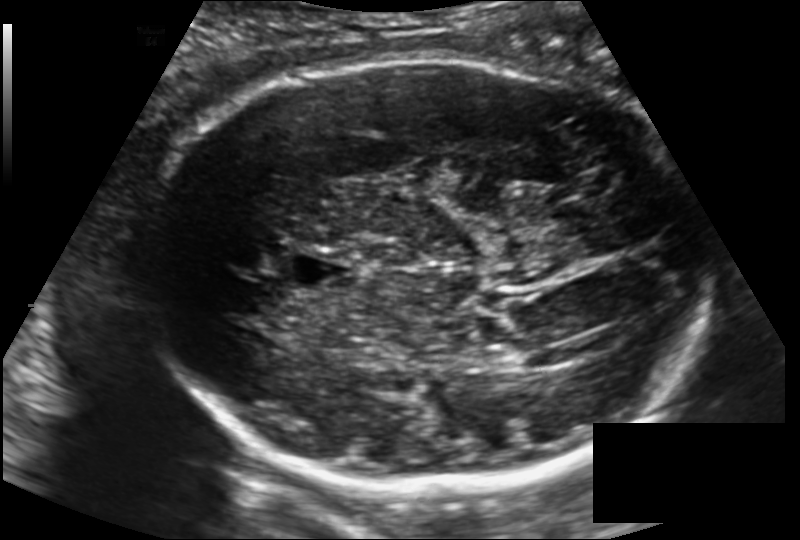
Fetal head ultrasound. Image width: 136.5 mm. Locate the cavum septum pellucidum.

CSP: [284,249,360,296]